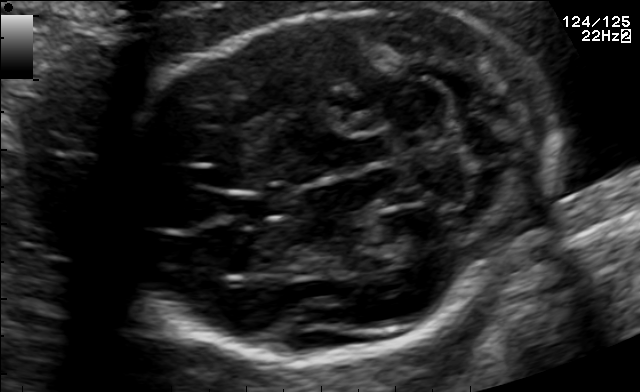
Fetal brain, trans-cerebellum plane. Give [x1,y1,x2,y2] bounding boxes for each visible structure among: fetal head, CSP, LV.

Head: [109,6,559,360]
CSP: [229,189,284,222]